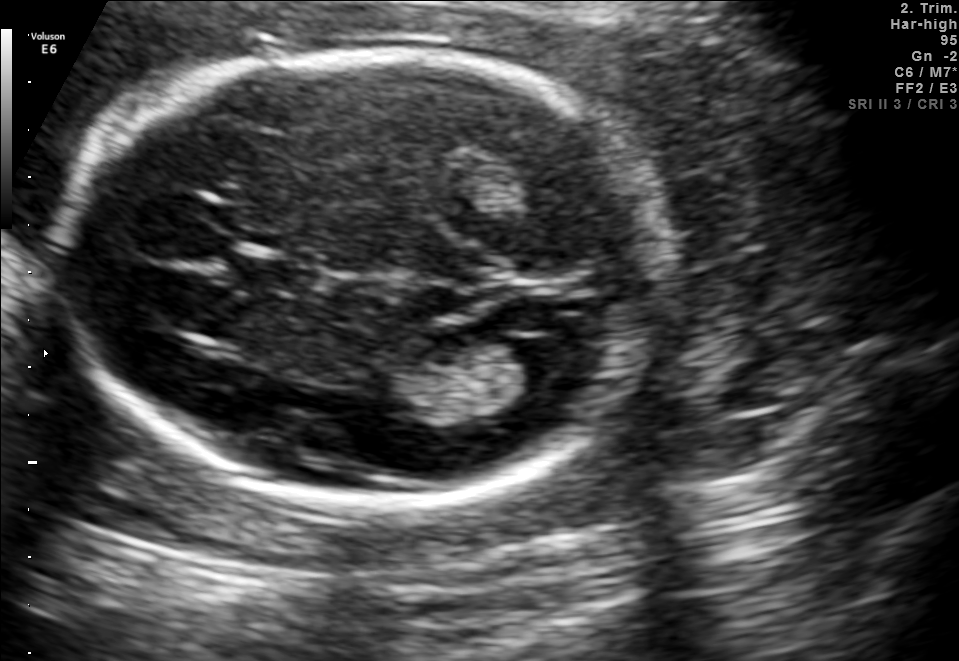
Fetal brain, trans-ventricular plane. Where is the lateral ventricle?

Lateral ventricle bounding box: [508,336,585,383]